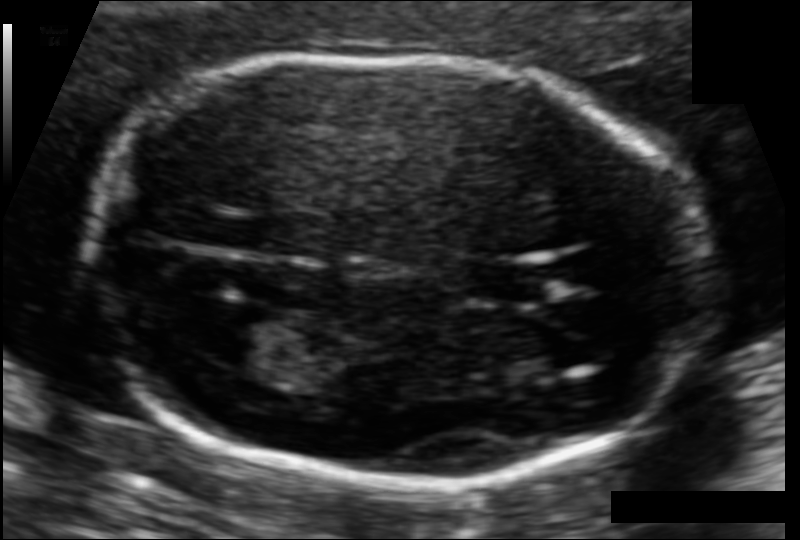
In this fetal head ultrasound, give the bounding box of the fetal head. Image width: 73.9 mm.

[84,56,704,489]